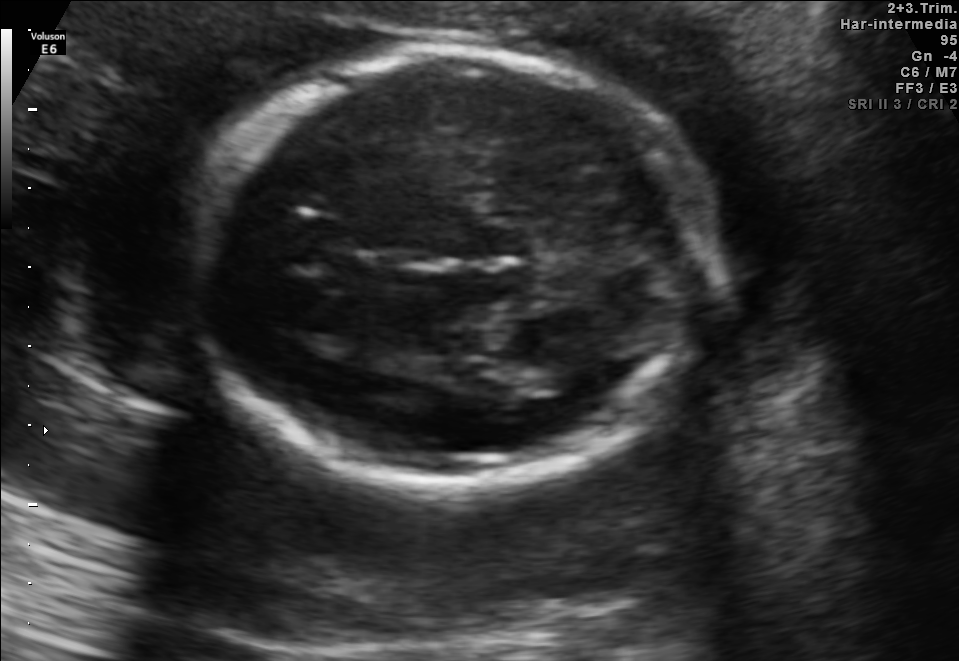
In this fetal brain, trans-thalamic plane, give bounding boxes for the head outline, cavum septum pellucidum (CSP), and lateral ventricle (LV), where visible.

Head: [194,46,709,485]